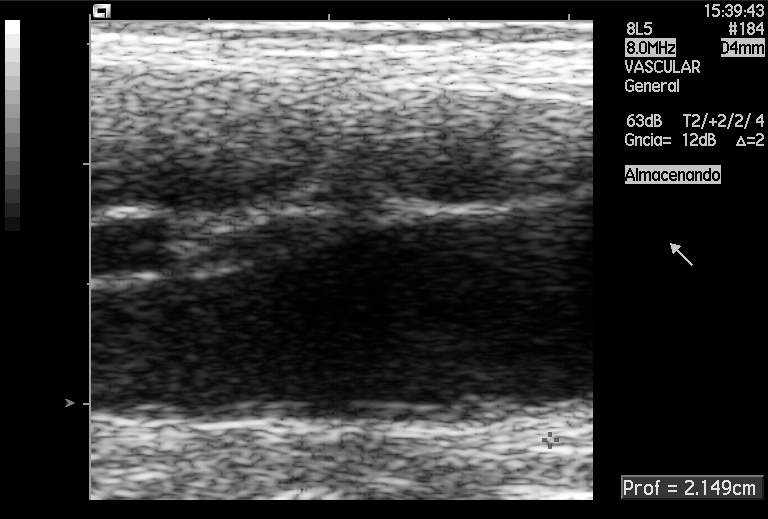
Classify this ultrasound image as one of these — fetal abdomen, fetal brain, fetal femur, fetal thorax, maternal cervix, or other. If it's fetal brain and one of the three standard brain planes (trans-thalamic, trans-cerebellum, trans-ventricular), name which.

Other